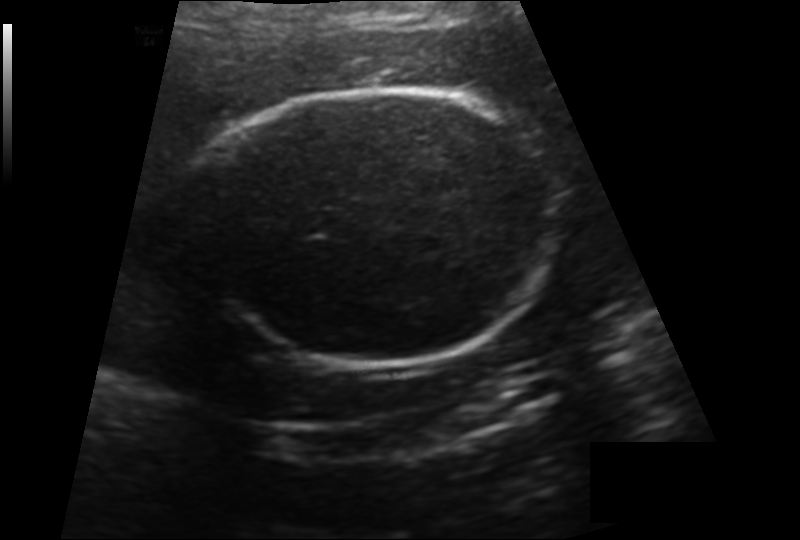
Estimate the fetal head circumference from this 2D ultrasound.

Head circumference: 176.3 mm (image width 133.0 mm).